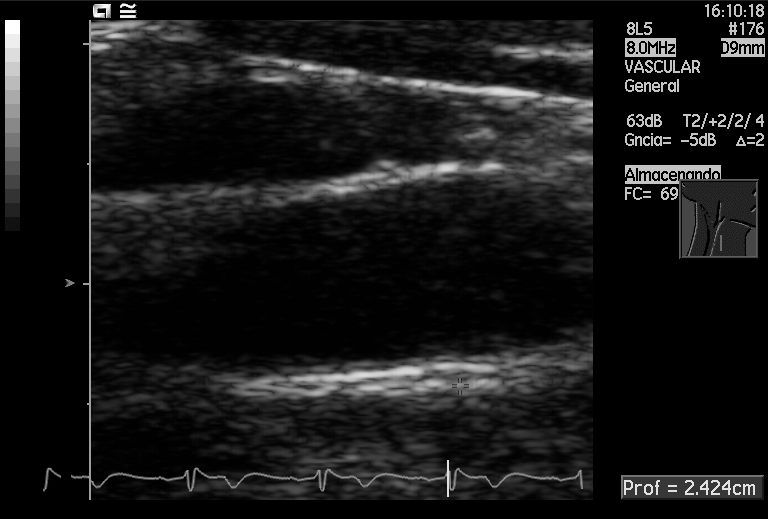
This is a 2D ultrasound frame. Does it show fetal abdomen, fetal brain, fetal femur, fetal thorax, maternal cervix, or other? If it's fetal brain and one of the three standard brain planes (trans-thalamic, trans-cerebellum, trans-ventricular), name which.

Other